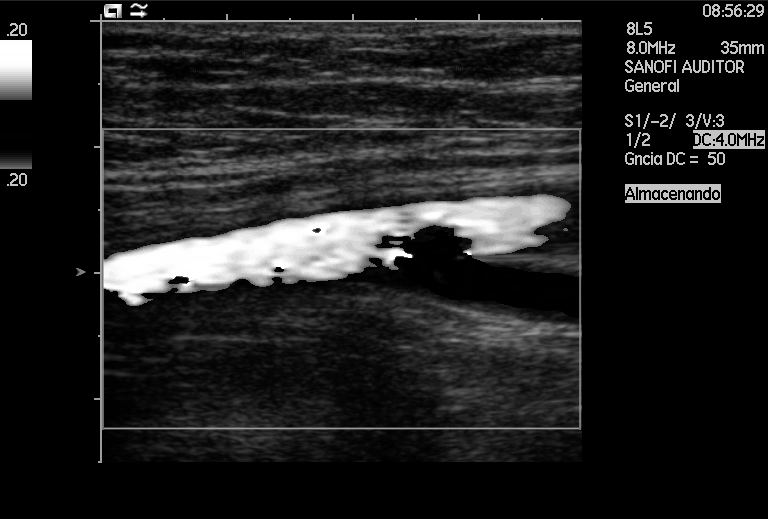
Which standard ultrasound plane is shown: fetal abdomen, fetal brain, fetal femur, fetal thorax, maternal cervix, or other? If it's fetal brain and one of the three standard brain planes (trans-thalamic, trans-cerebellum, trans-ventricular), name which.

Other